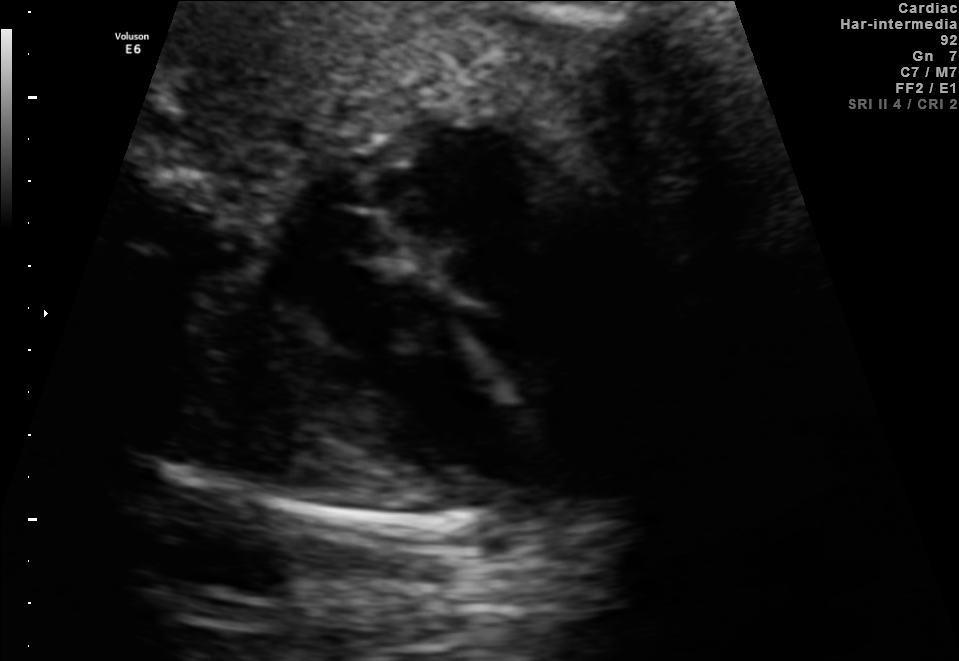
Which standard ultrasound plane is shown: fetal abdomen, fetal brain, fetal femur, fetal thorax, maternal cervix, or other? If it's fetal brain and one of the three standard brain planes (trans-thalamic, trans-cerebellum, trans-ventricular), name which.

Fetal thorax